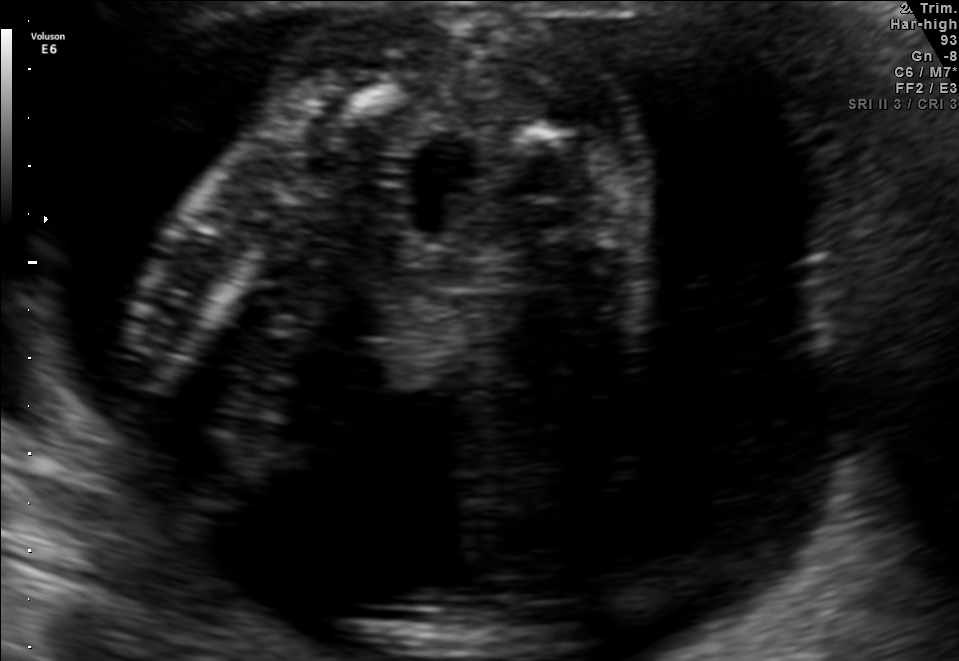
Which standard ultrasound plane is shown: fetal abdomen, fetal brain, fetal femur, fetal thorax, maternal cervix, or other? If it's fetal brain and one of the three standard brain planes (trans-thalamic, trans-cerebellum, trans-ventricular), name which.

Other